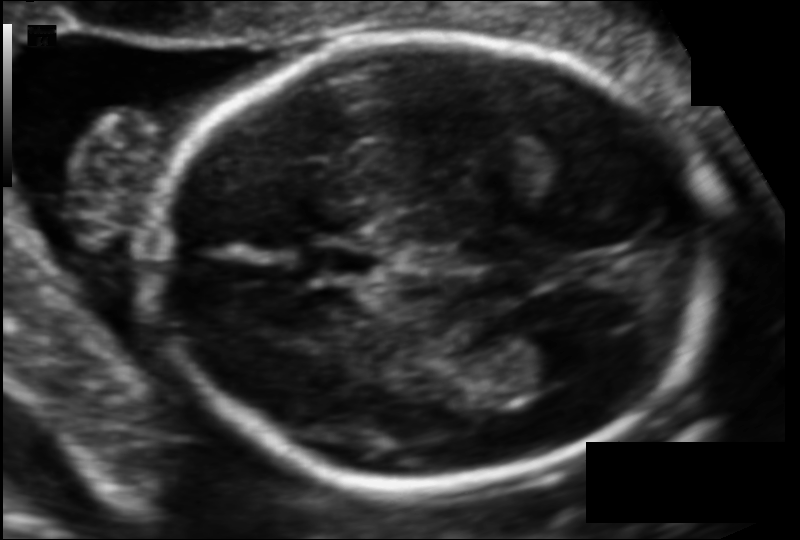
Estimate the fetal head circumference from this 2D ultrasound.

Head circumference: 166.8 mm (image width 81.4 mm).